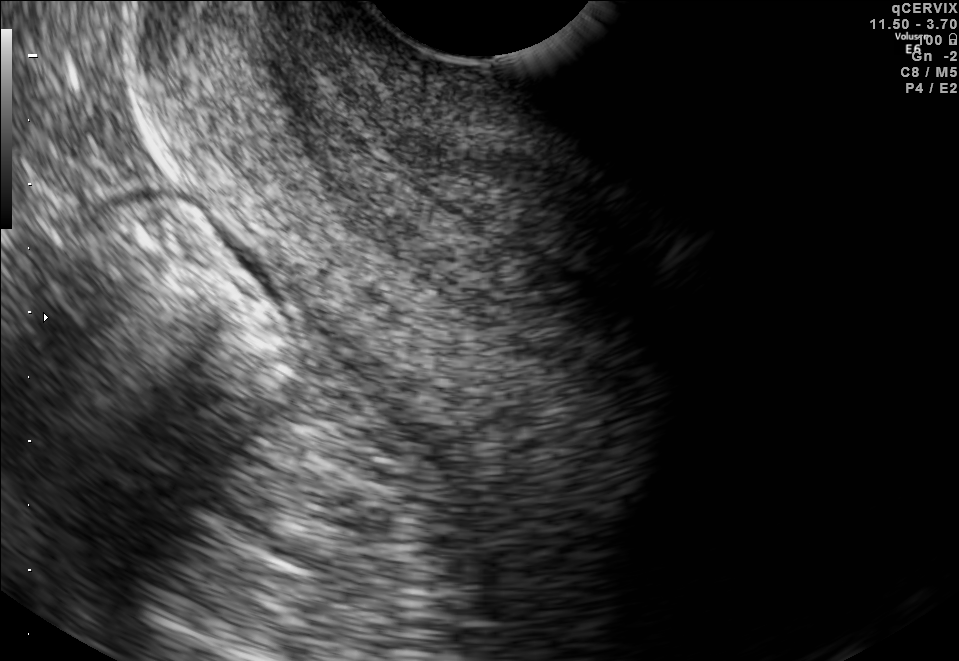
Identify the standard plane in this ultrasound image: fetal abdomen, fetal brain, fetal femur, fetal thorax, maternal cervix, or other. If it's fetal brain and one of the three standard brain planes (trans-thalamic, trans-cerebellum, trans-ventricular), name which.

Maternal cervix